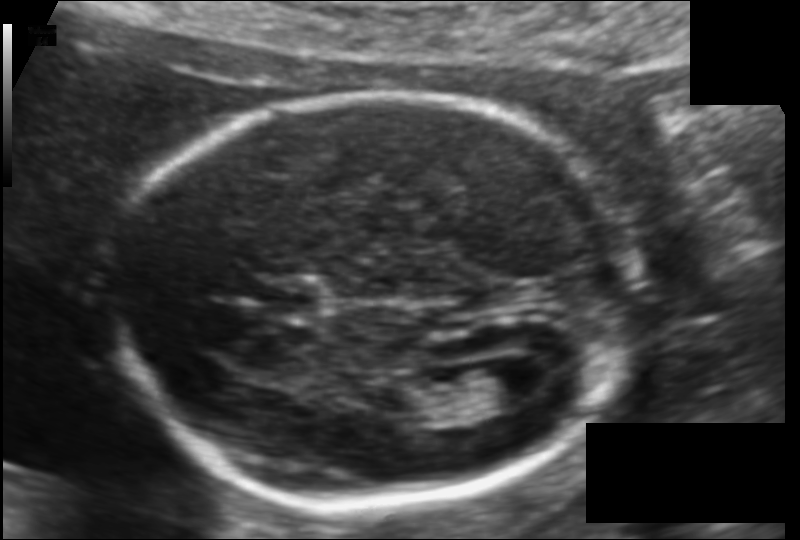
Fetal head ultrasound. Image width: 92.0 mm. Locate the fetal head.

Head: [118,95,636,504]